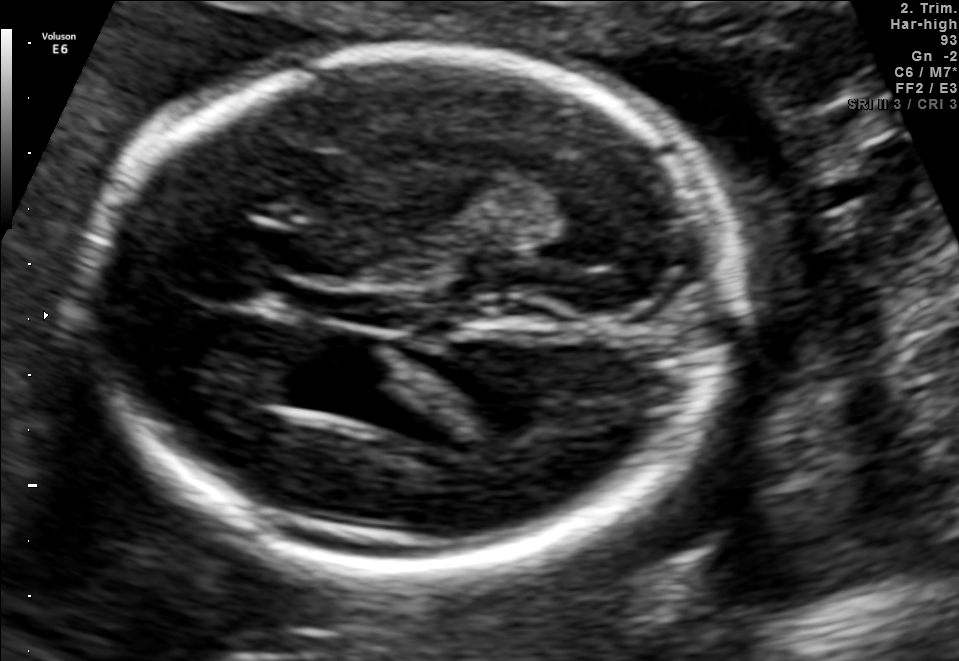
Fetal brain, trans-thalamic plane. Give [x1,y1,x2,y2] bounding boxes for each visible structure among: fetal head, CSP, LV.

Head: [88,49,721,568]